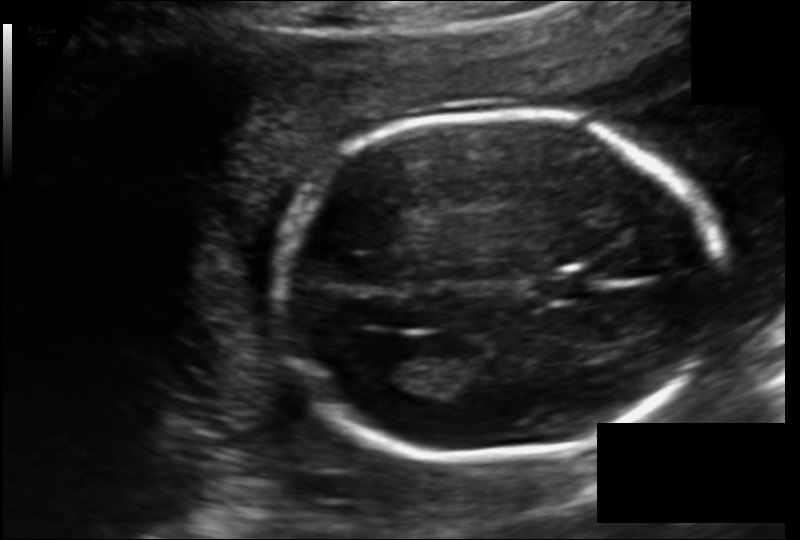
Fetal head ultrasound. Image width: 107.8 mm. Where is the cavum septum pellucidum?

CSP bounding box: [534,268,592,307]